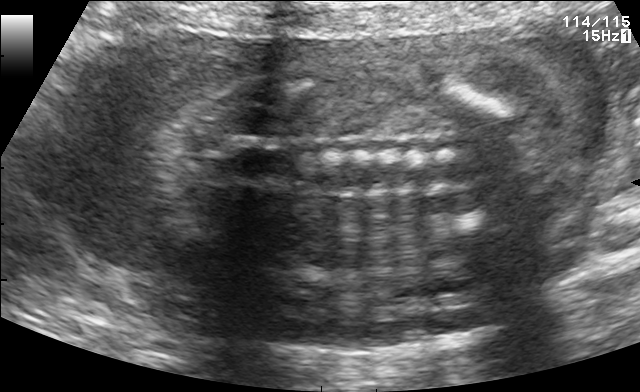
Identify the standard plane in this ultrasound image: fetal abdomen, fetal brain, fetal femur, fetal thorax, maternal cervix, or other. If it's fetal brain and one of the three standard brain planes (trans-thalamic, trans-cerebellum, trans-ventricular), name which.

Other